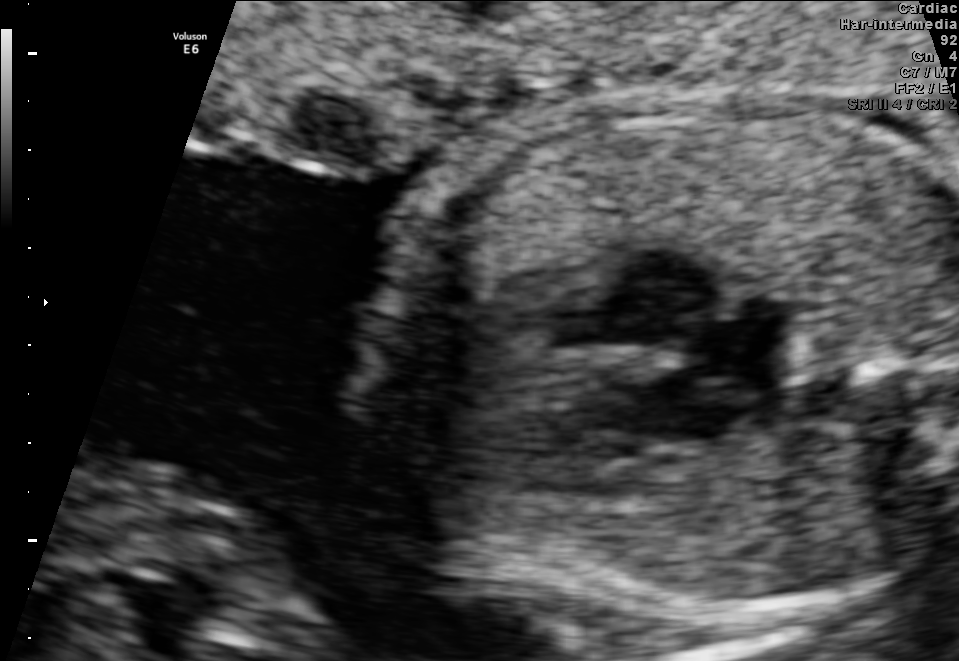
This is a 2D ultrasound frame. Does it show fetal abdomen, fetal brain, fetal femur, fetal thorax, maternal cervix, or other? If it's fetal brain and one of the three standard brain planes (trans-thalamic, trans-cerebellum, trans-ventricular), name which.

Fetal thorax